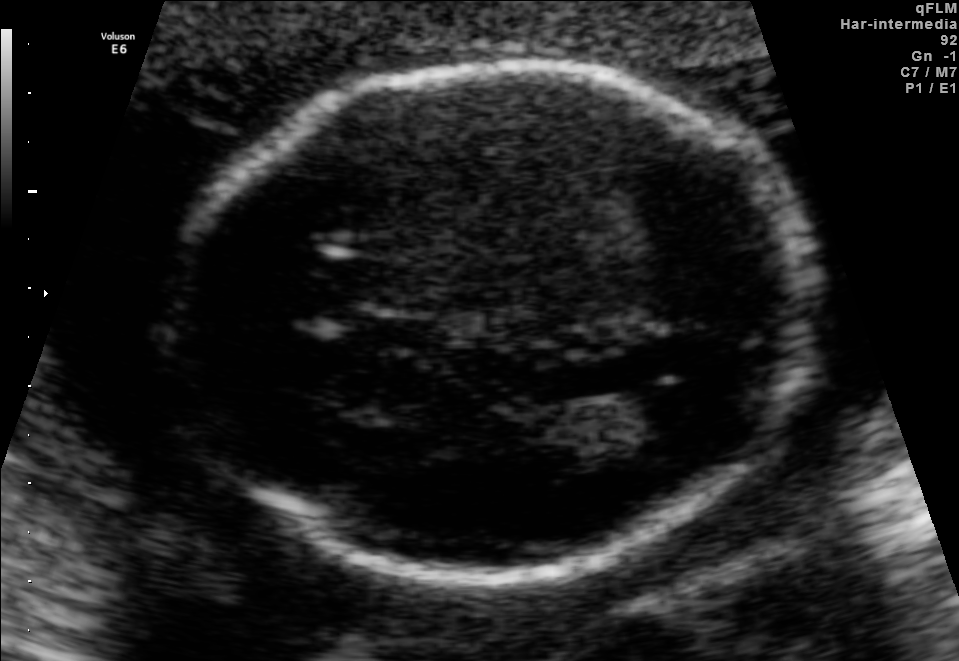
In this fetal brain, trans-ventricular plane, give the bounding box of the fetal head.

[159,58,826,589]